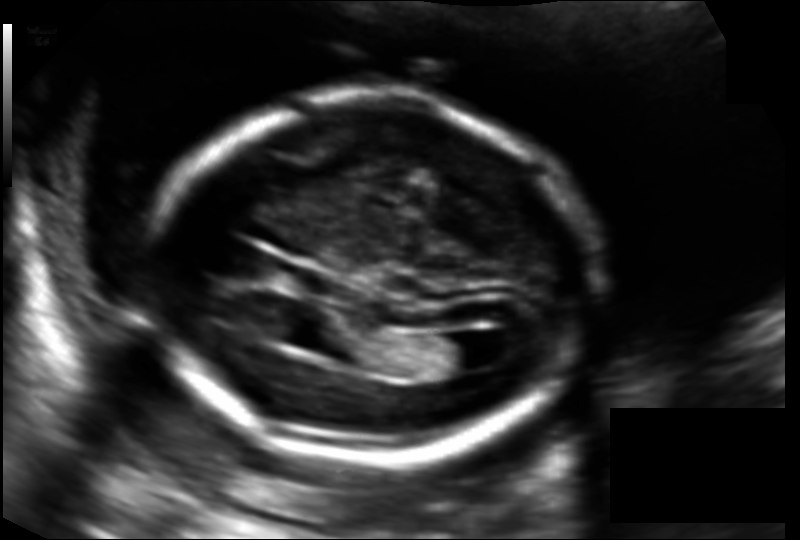
What is the fetal head circumference? Image width is 104.2 mm.

174.8 mm